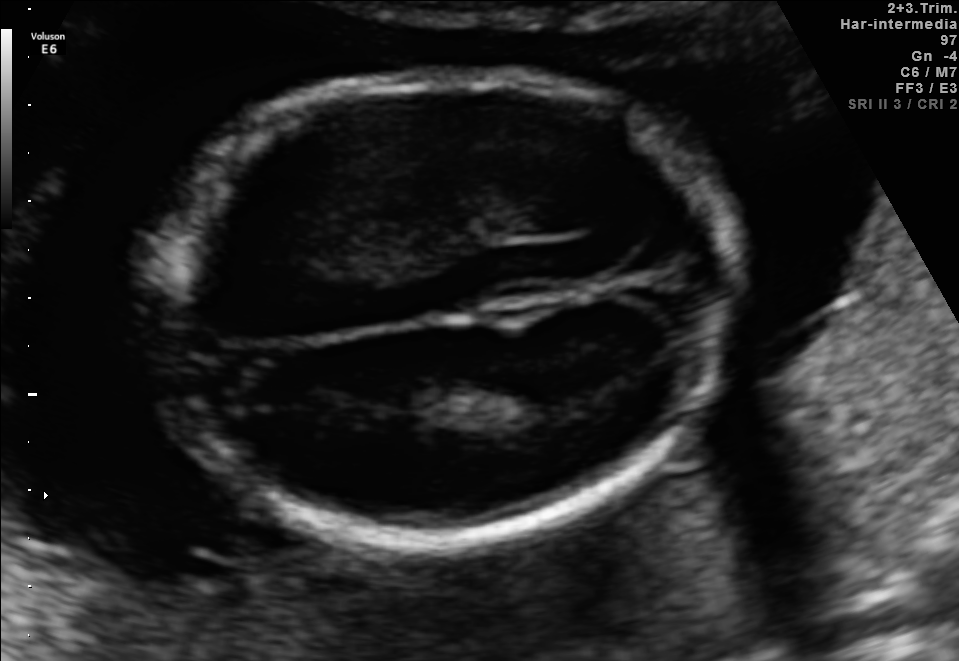
Fetal brain, trans-thalamic plane. Locate the fetal head and, if visible, the cavum septum pellucidum (CSP) and lateral ventricle (LV). Give bounding boxes as [x1,y1,x2,y2].

Head: [150,76,735,547]